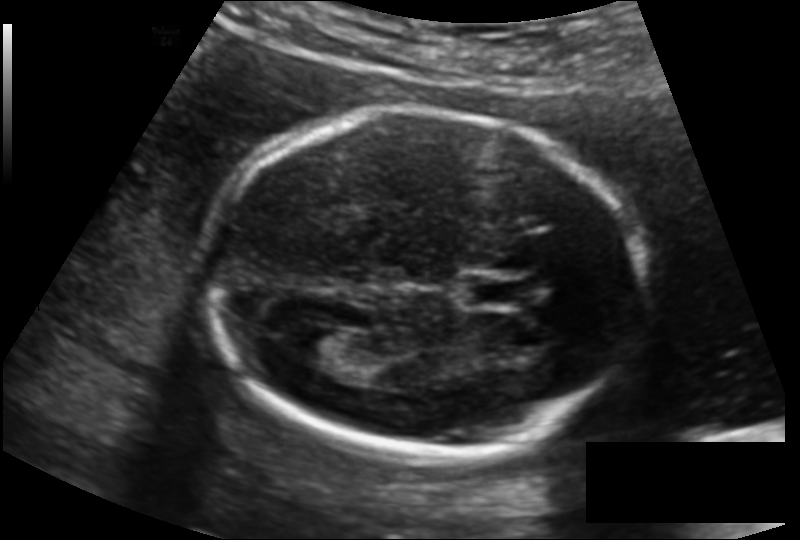
What is the fetal head circumference? Image width is 107.6 mm.

170.8 mm